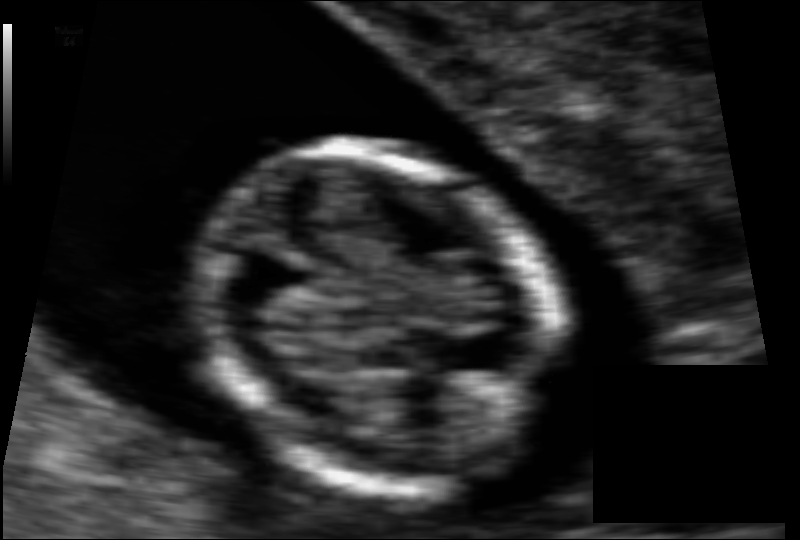
In this fetal head ultrasound, give bounding boxes for the head outline, cavum septum pellucidum (CSP), and lateral ventricle (LV), where visible. Image width: 49.4 mm.

Head: [198,142,561,493]